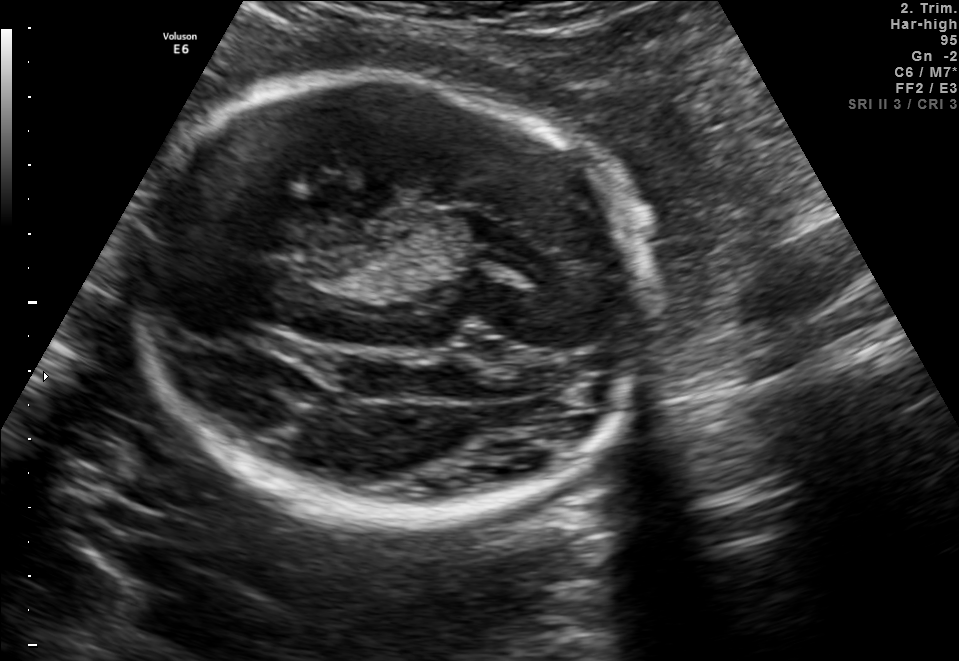
This is a 2D ultrasound frame. Does it show fetal abdomen, fetal brain, fetal femur, fetal thorax, maternal cervix, or other? If it's fetal brain and one of the three standard brain planes (trans-thalamic, trans-cerebellum, trans-ventricular), name which.

Fetal brain